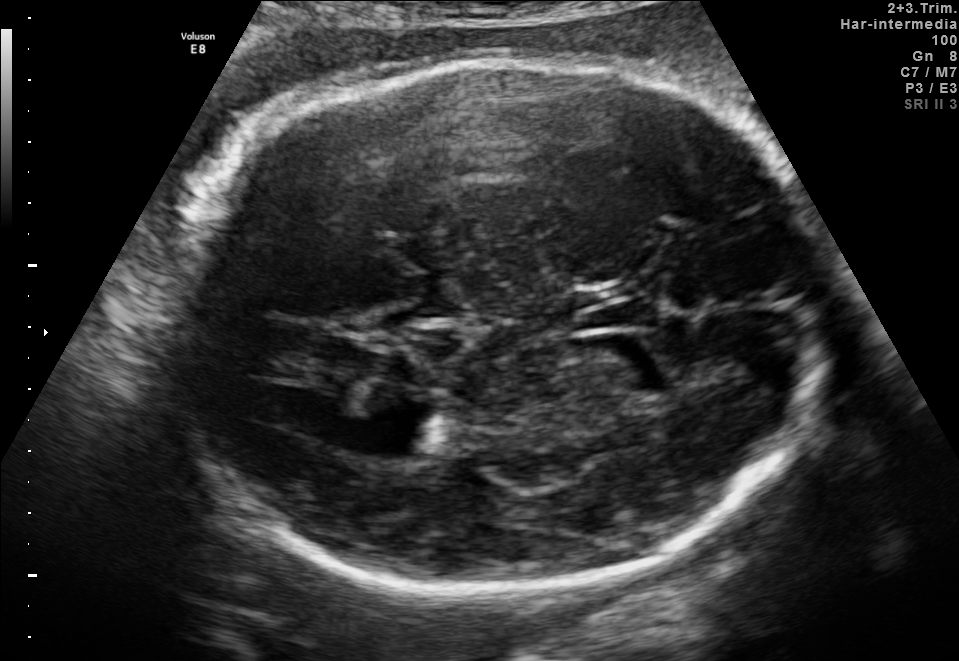
Fetal brain, trans-thalamic plane. Locate the lateral ventricle.

Lateral ventricle: [372,407,452,455]